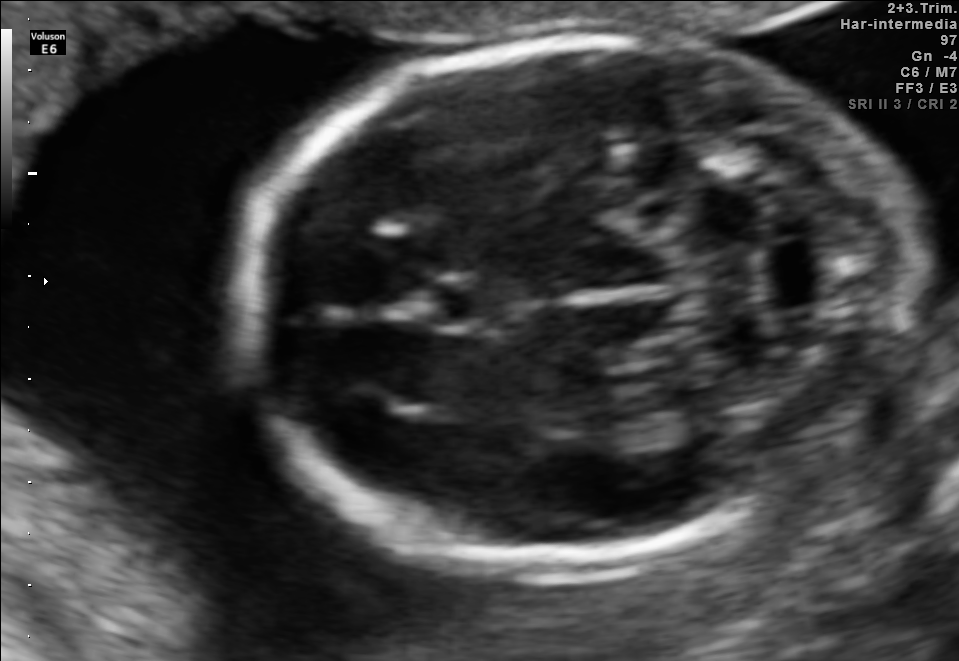
Fetal brain, trans-cerebellum plane. Locate the fetal head.

Head: [245,37,908,562]